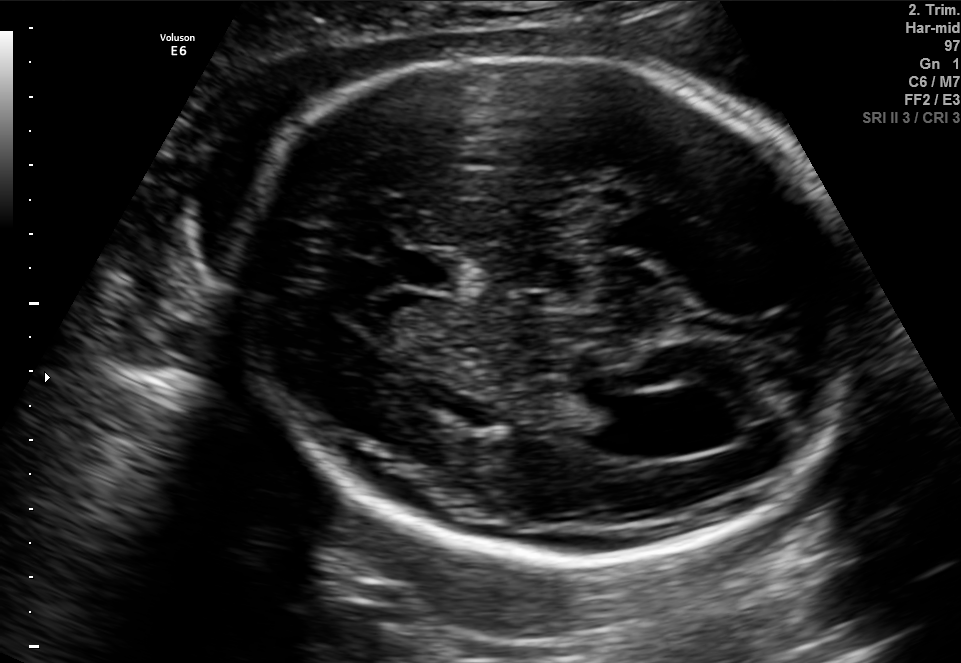
Fetal brain, trans-ventricular plane. Locate the fetal head and, if visible, the cavum septum pellucidum (CSP) and lateral ventricle (LV). Give bounding boxes as [x1,y1,x2,y2].

Head: [221,53,870,564]
CSP: [375,244,472,296]
Lateral ventricle: [585,392,678,459]